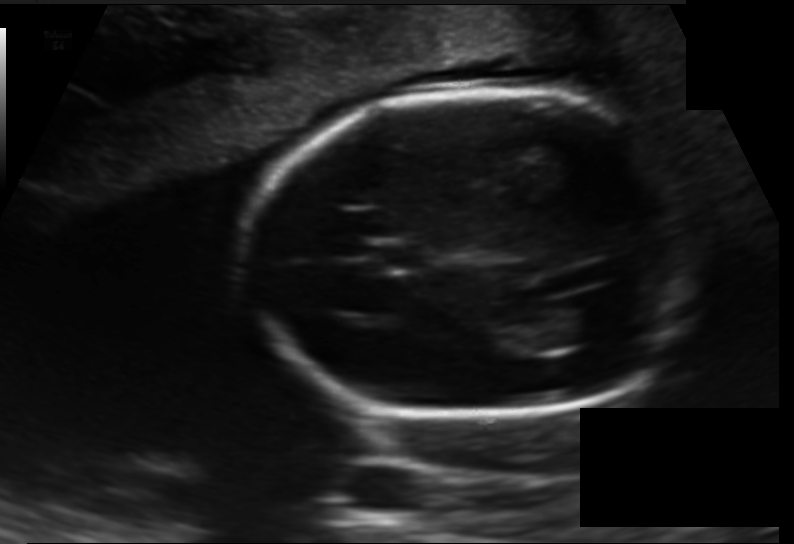
In this fetal head ultrasound, give the bounding box of the cavum septum pellucidum. Image width: 109.8 mm.

[371,245,426,269]